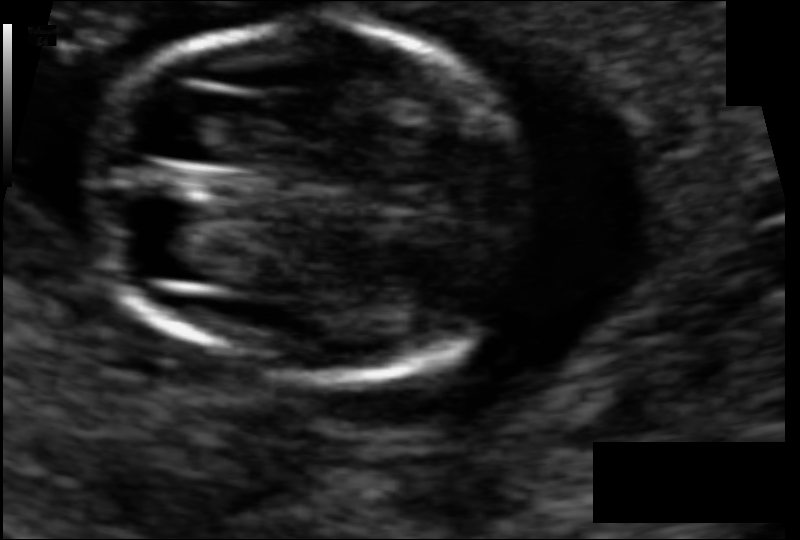
Fetal head ultrasound. Image width: 48.6 mm. Where is the fetal head?

Head bounding box: [93,21,542,383]